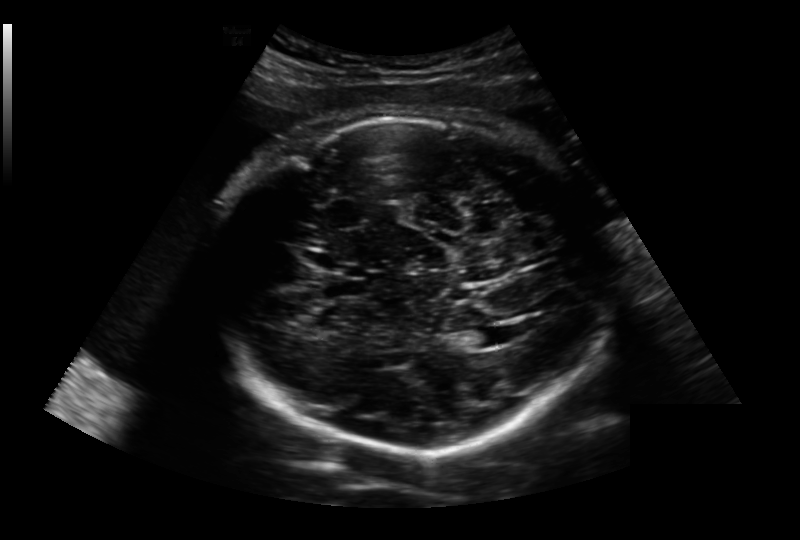
Fetal head ultrasound. Image width: 188.7 mm. Where is the lateral ventricle?

Lateral ventricle bounding box: [461,324,509,351]